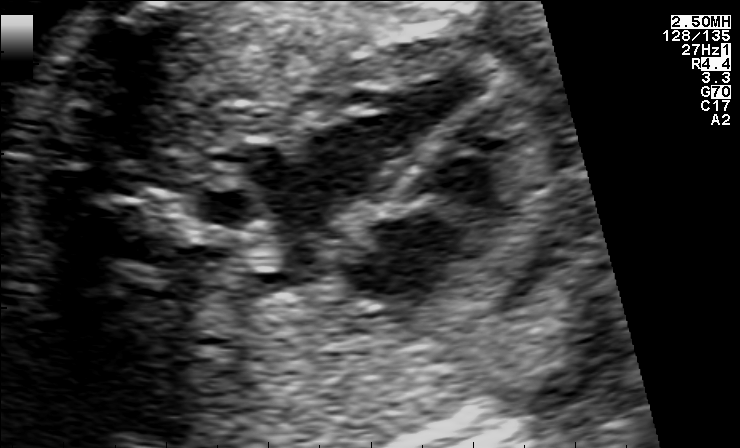
This is a 2D ultrasound frame. Does it show fetal abdomen, fetal brain, fetal femur, fetal thorax, maternal cervix, or other? If it's fetal brain and one of the three standard brain planes (trans-thalamic, trans-cerebellum, trans-ventricular), name which.

Fetal thorax